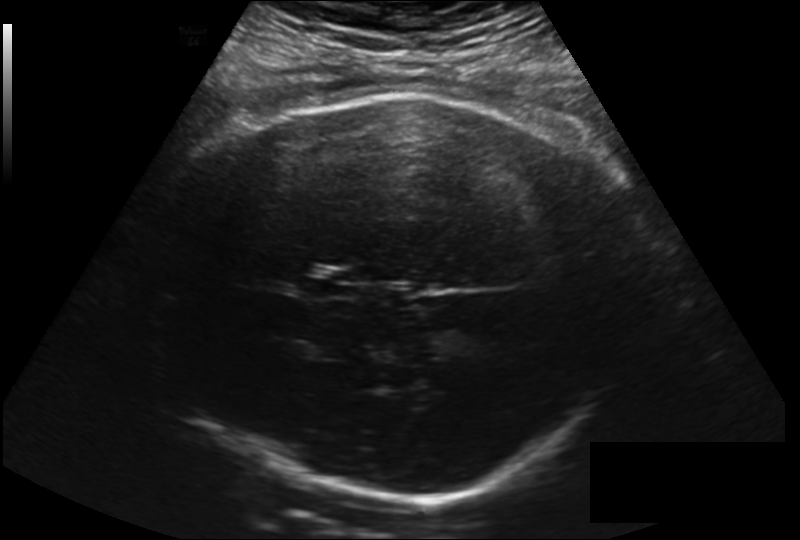
What is the fetal head circumference? Image width is 179.8 mm.

327.9 mm